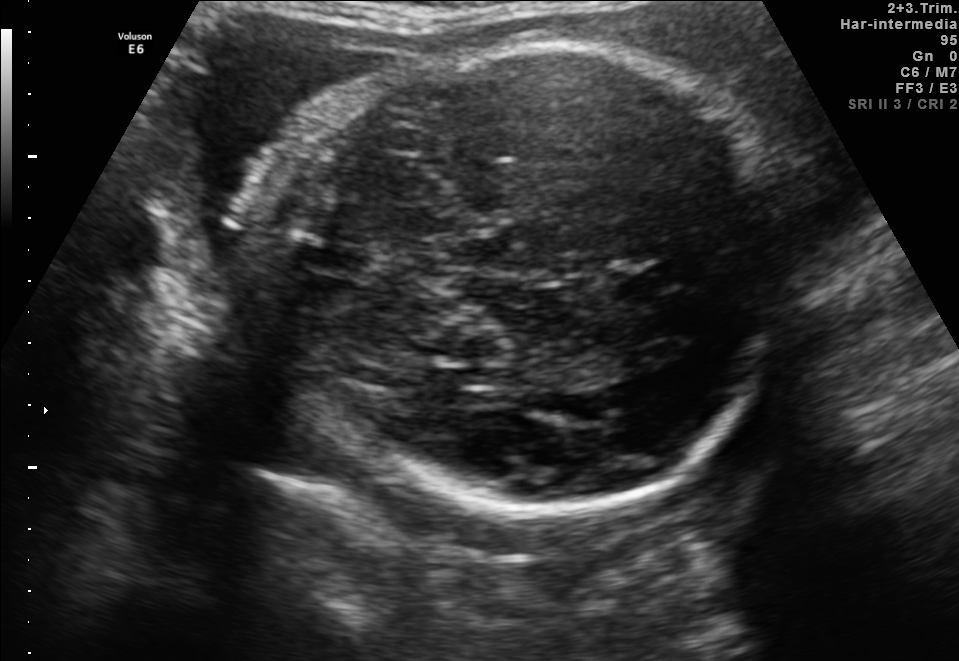
Fetal brain, trans-thalamic plane. Locate the fetal head and, if visible, the cavum septum pellucidum (CSP) and lateral ventricle (LV). Give bounding boxes as [x1,y1,x2,y2].

Head: [273,38,782,529]
CSP: [611,263,673,300]
Lateral ventricle: [457,368,505,384]